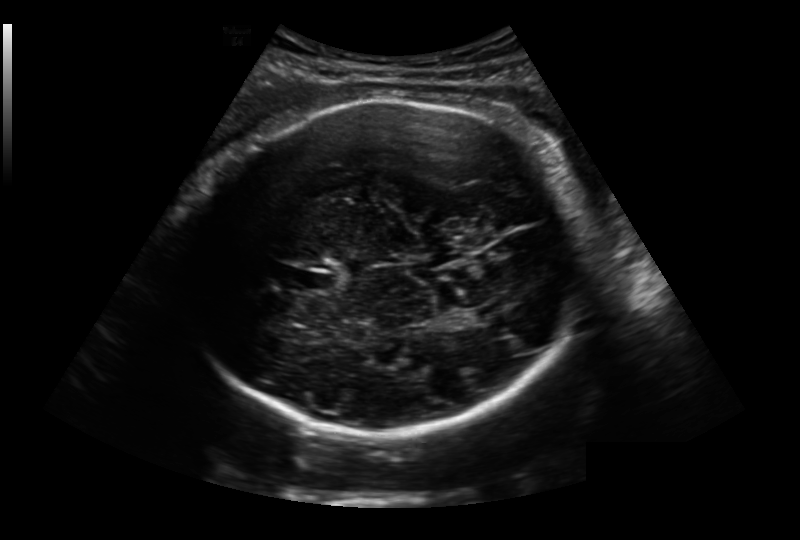
Fetal head ultrasound. Image width: 188.7 mm. Locate the cavum septum pellucidum.

CSP: [296,267,340,296]